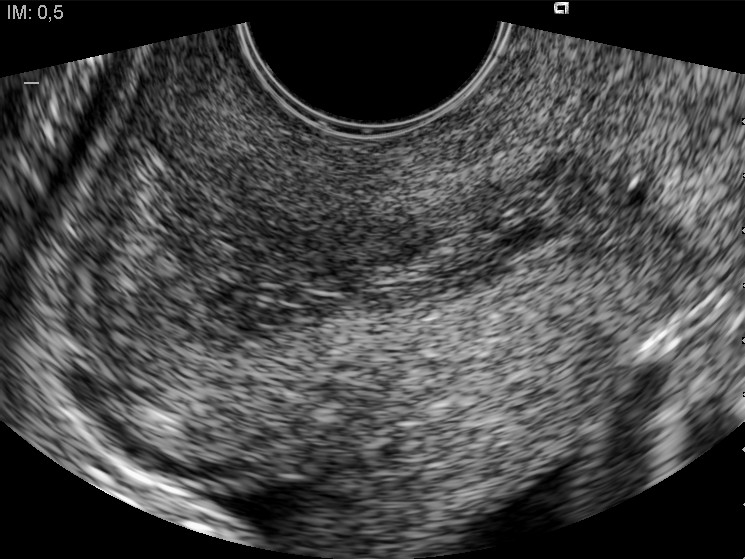
Which standard ultrasound plane is shown: fetal abdomen, fetal brain, fetal femur, fetal thorax, maternal cervix, or other? If it's fetal brain and one of the three standard brain planes (trans-thalamic, trans-cerebellum, trans-ventricular), name which.

Maternal cervix